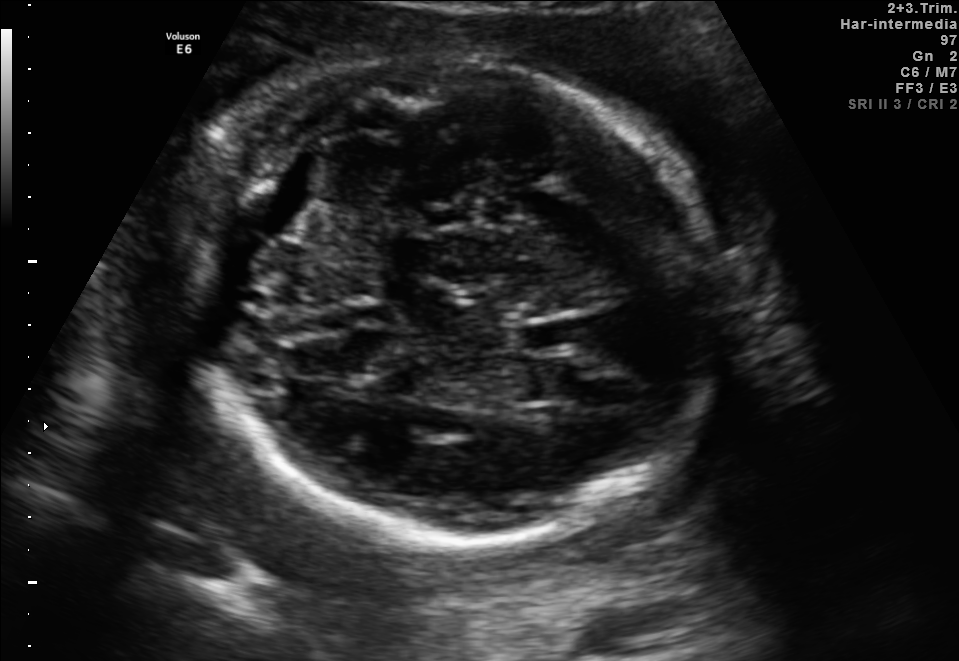
Fetal brain, trans-thalamic plane. Where is the fetal head?

Head bounding box: [162,56,727,537]